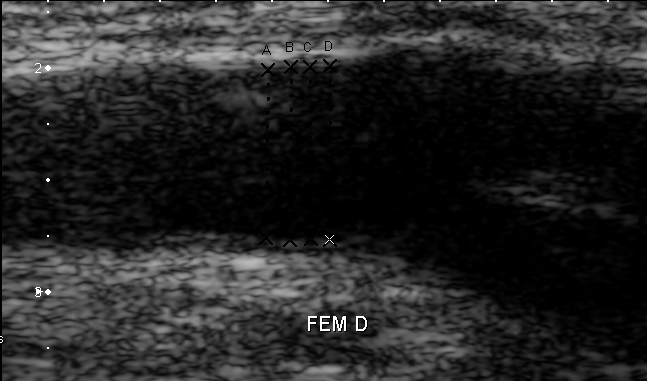
Identify the standard plane in this ultrasound image: fetal abdomen, fetal brain, fetal femur, fetal thorax, maternal cervix, or other. If it's fetal brain and one of the three standard brain planes (trans-thalamic, trans-cerebellum, trans-ventricular), name which.

Other